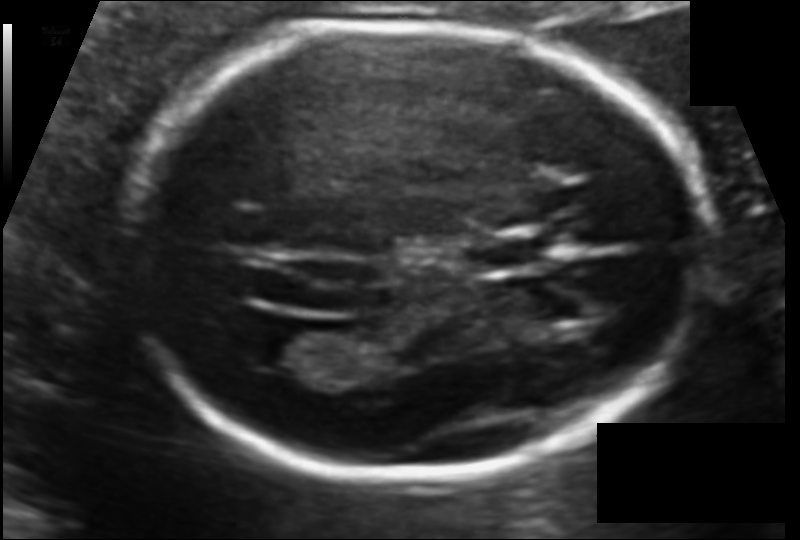
Fetal head ultrasound. Image width: 85.6 mm. Locate the fetal head.

Head: [124,25,706,476]